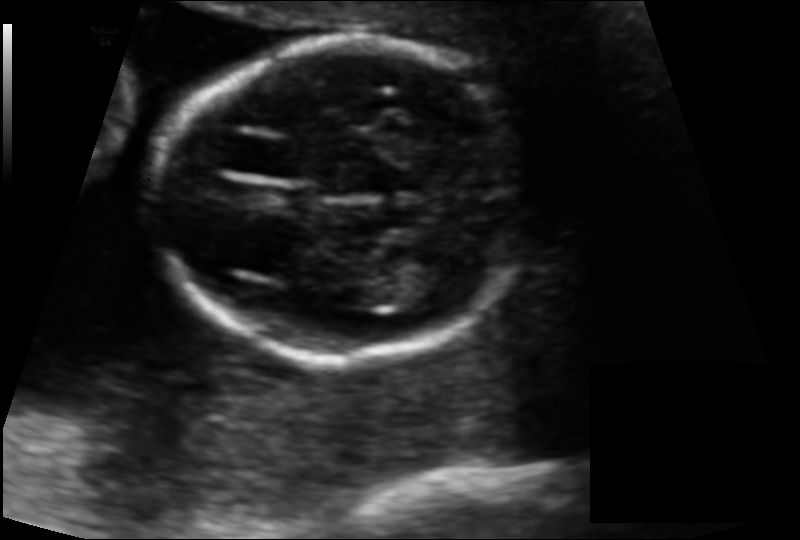
In this fetal head ultrasound, give the bounding box of the fetal head. Image width: 92.0 mm.

[153,43,525,359]